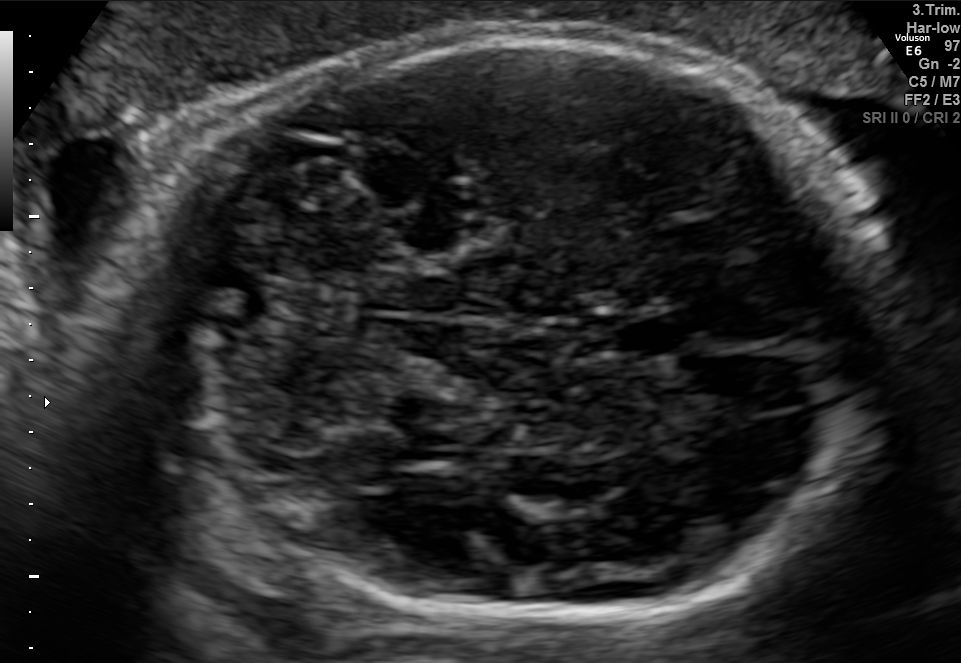
Classify this ultrasound image as one of these — fetal abdomen, fetal brain, fetal femur, fetal thorax, maternal cervix, or other. If it's fetal brain and one of the three standard brain planes (trans-thalamic, trans-cerebellum, trans-ventricular), name which.

Fetal brain (trans-cerebellum plane)